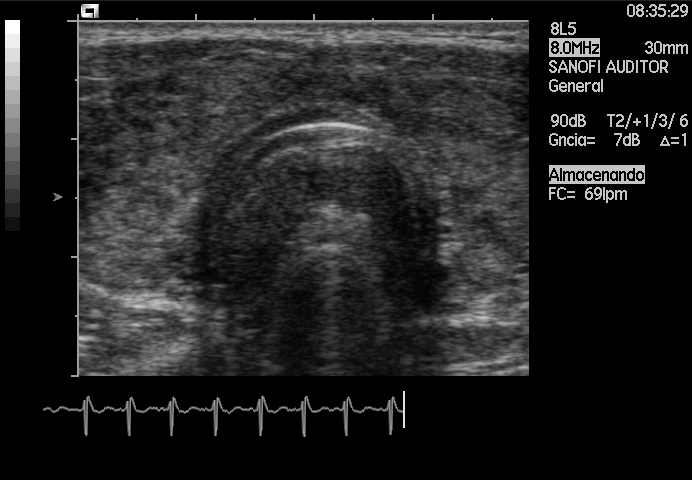
Identify the standard plane in this ultrasound image: fetal abdomen, fetal brain, fetal femur, fetal thorax, maternal cervix, or other. If it's fetal brain and one of the three standard brain planes (trans-thalamic, trans-cerebellum, trans-ventricular), name which.

Other